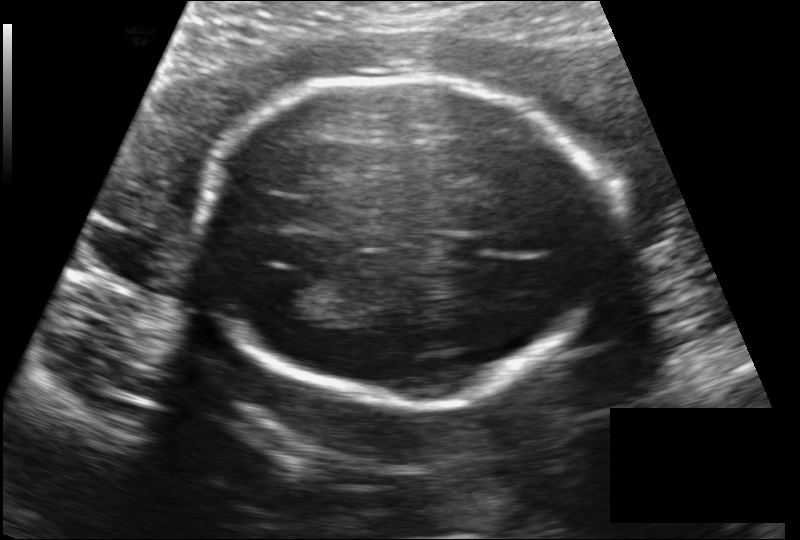
In this fetal head ultrasound, give bounding boxes for the head outline, cavum septum pellucidum (CSP), and lateral ventricle (LV), where visible. Image width: 119.2 mm.

Head: [199,73,598,402]
CSP: [444,235,488,264]
Lateral ventricle: [264,276,320,318]